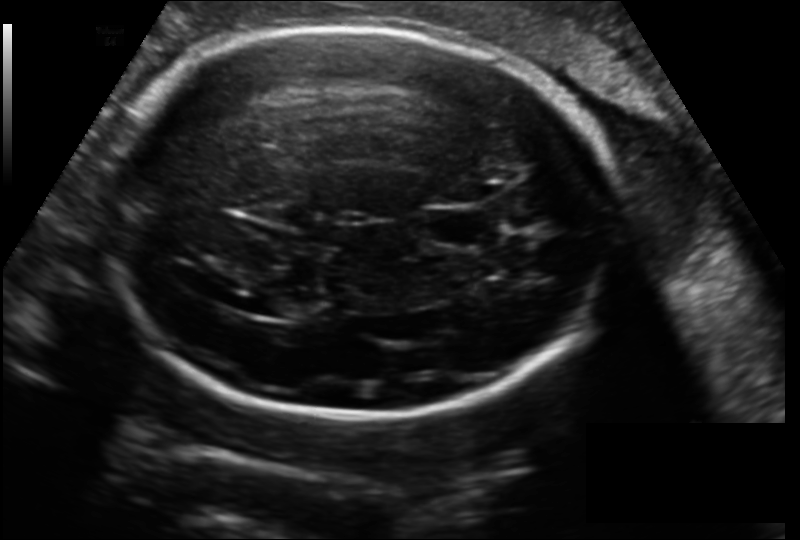
In this fetal head ultrasound, give the bounding box of the fetal head. Image width: 142.1 mm.

[98,25,619,417]